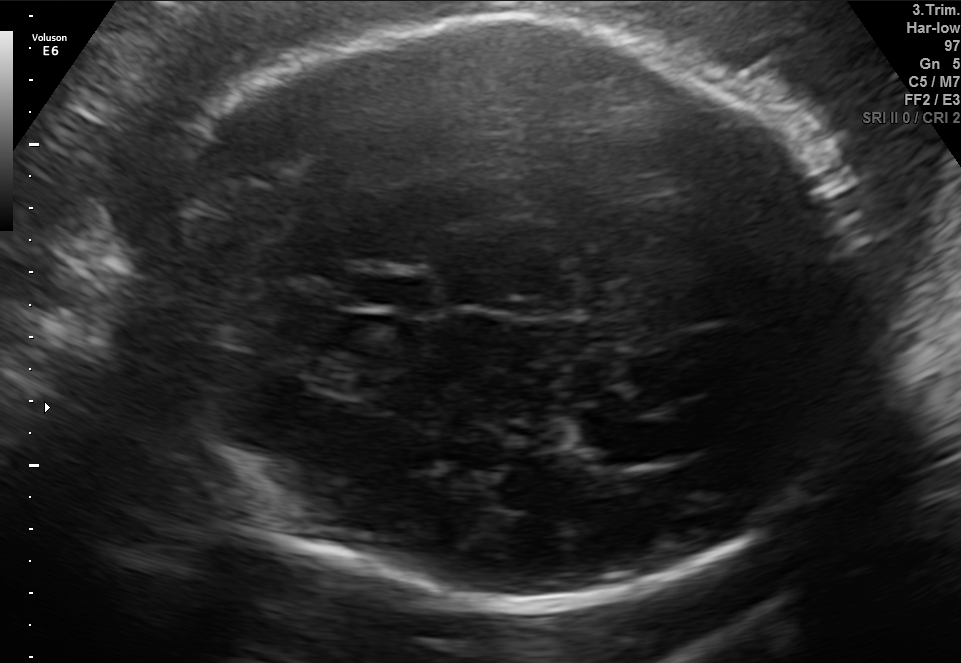
Fetal brain, trans-thalamic plane. Where is the lateral ventricle?

Lateral ventricle bounding box: [580,414,692,469]